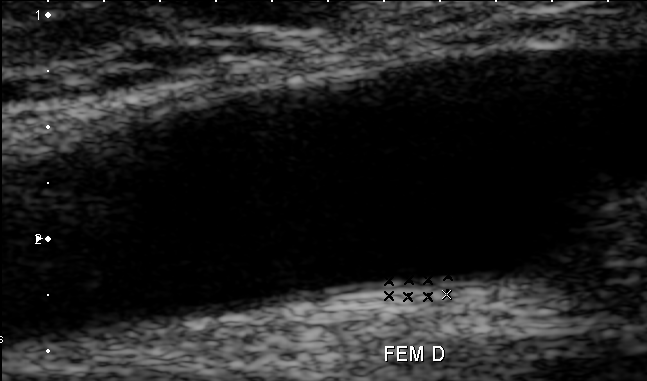
Classify this ultrasound image as one of these — fetal abdomen, fetal brain, fetal femur, fetal thorax, maternal cervix, or other. If it's fetal brain and one of the three standard brain planes (trans-thalamic, trans-cerebellum, trans-ventricular), name which.

Other